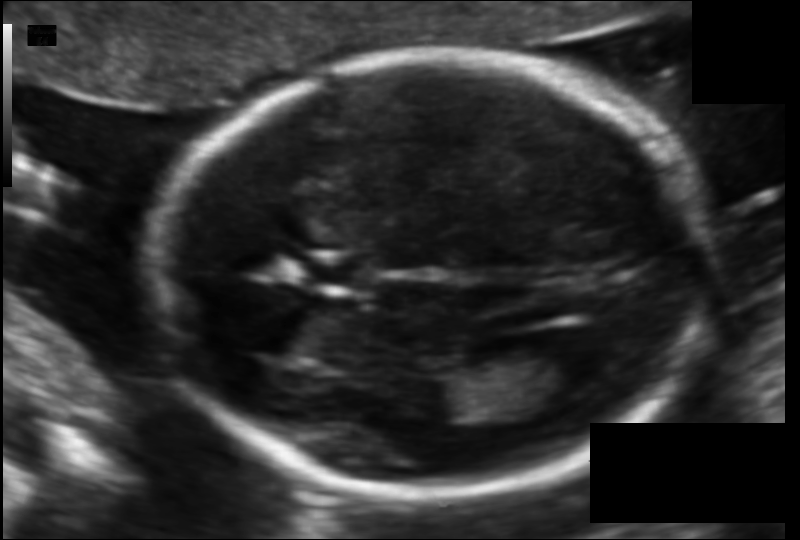
Estimate the fetal head circumference from this 2D ultrasound. Image width: 83.8 mm.

Head circumference: 171.0 mm.